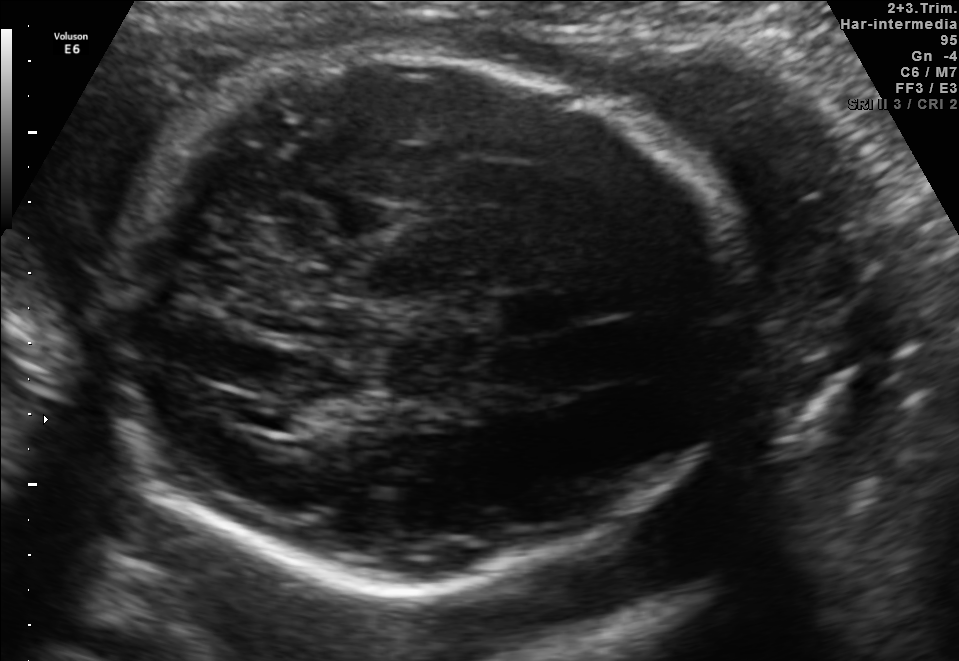
Fetal brain, trans-thalamic plane. Where is the fetal head?

Head bounding box: [113,52,734,591]